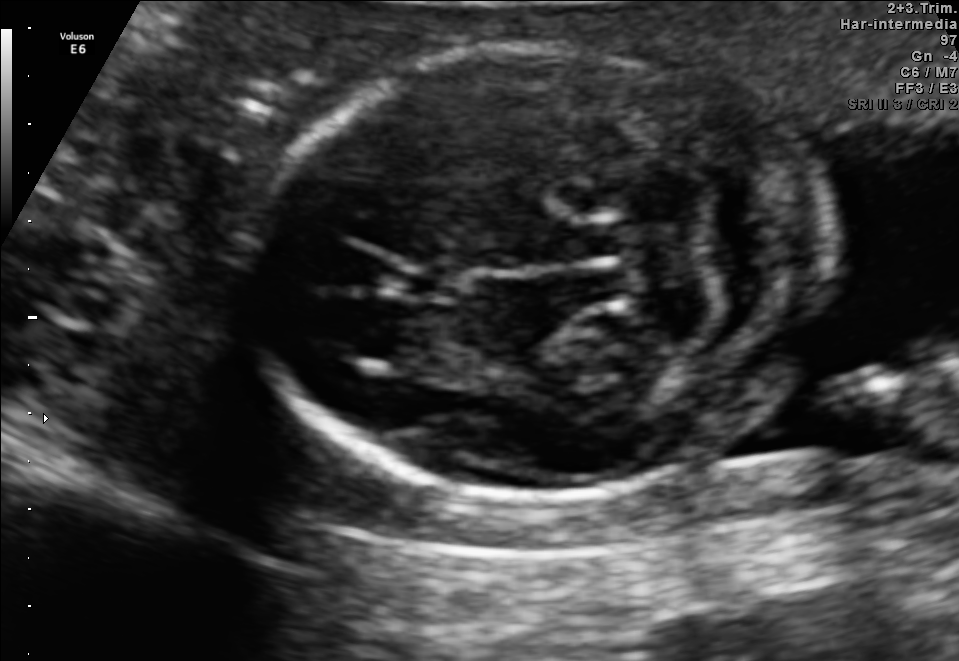
Fetal brain, trans-cerebellum plane. Locate the fetal head.

Head: [252,46,825,497]